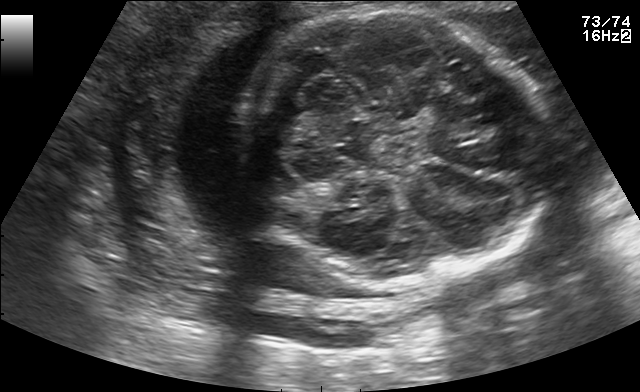
Fetal brain, trans-thalamic plane. Where is the fetal head?

Head bounding box: [230,7,552,283]